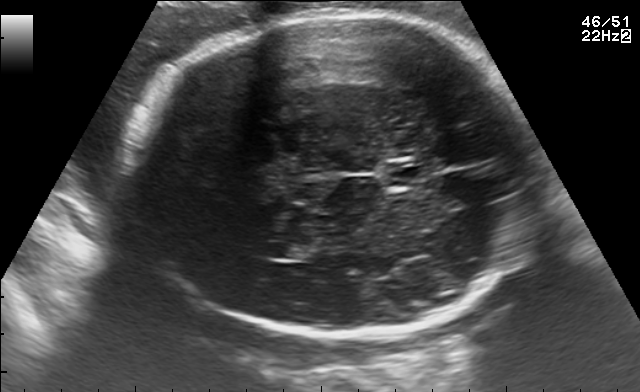
Fetal brain, trans-thalamic plane. Where is the fetal head?

Head bounding box: [125,17,539,336]